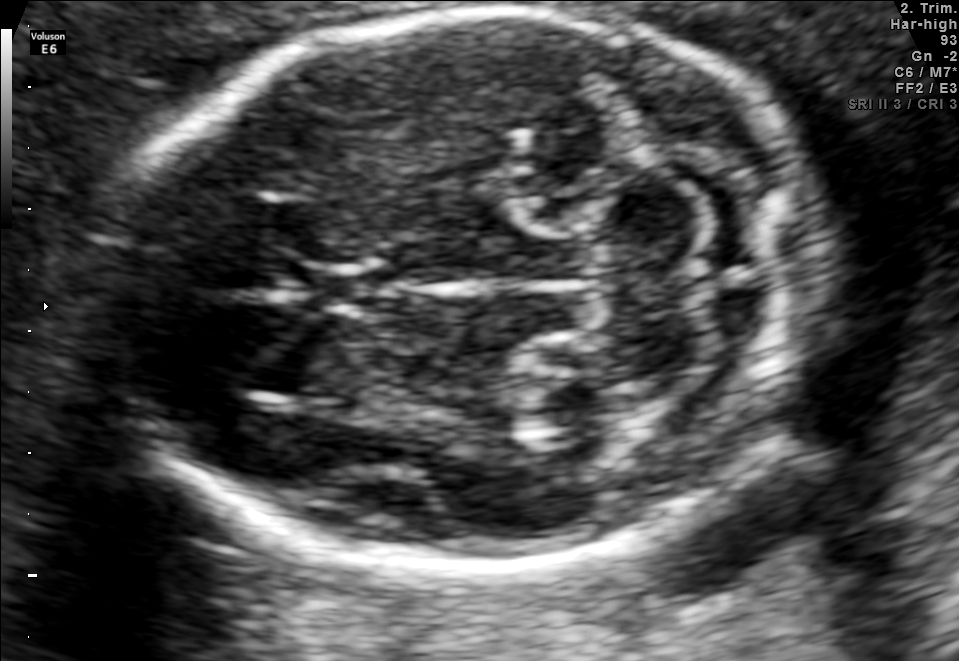
Fetal brain, trans-cerebellum plane. Where is the fetal head?

Head bounding box: [106,7,823,580]